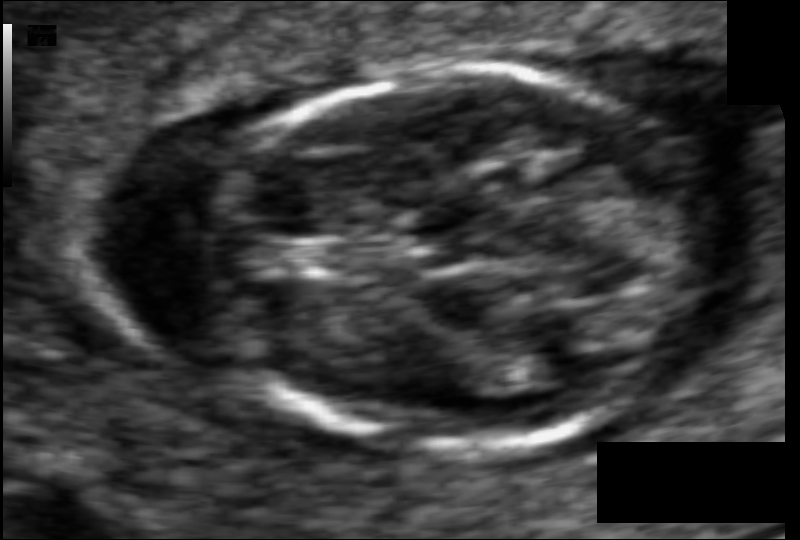
Fetal head ultrasound. Image width: 46.1 mm. Locate the fetal head.

Head: [211,68,711,451]